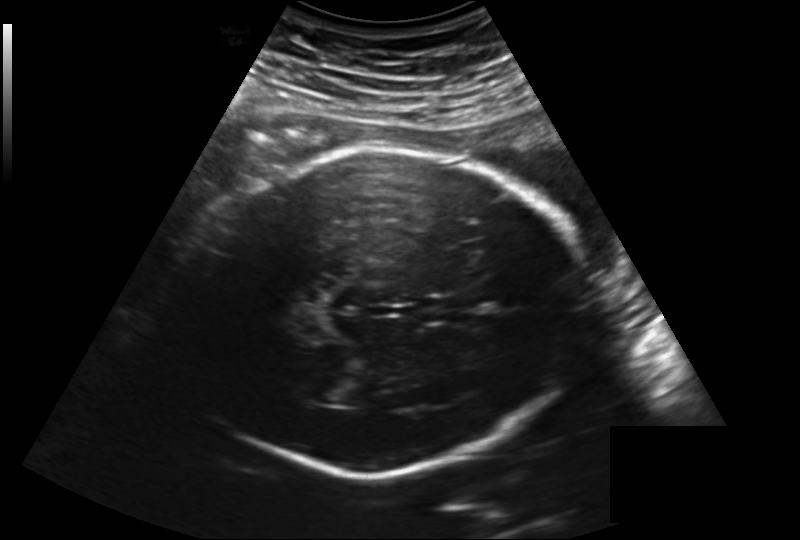
Estimate the fetal head circumference from this 2D ultrasound. Image width: 175.2 mm.

Head circumference: 260.4 mm.